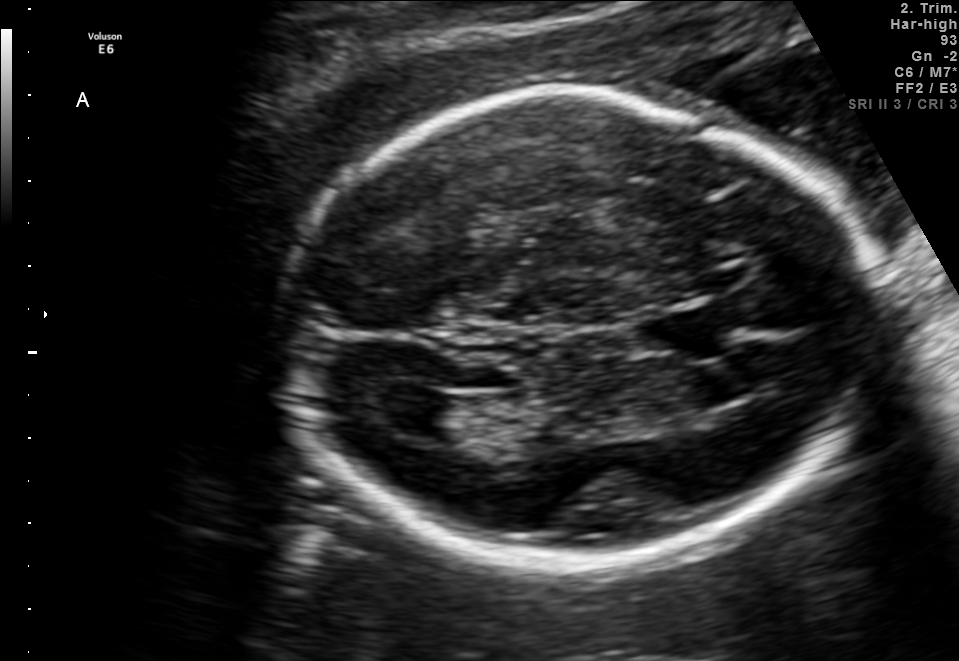
Fetal brain, trans-ventricular plane. Where is the cavum septum pellucidum?

CSP bounding box: [630,309,702,354]